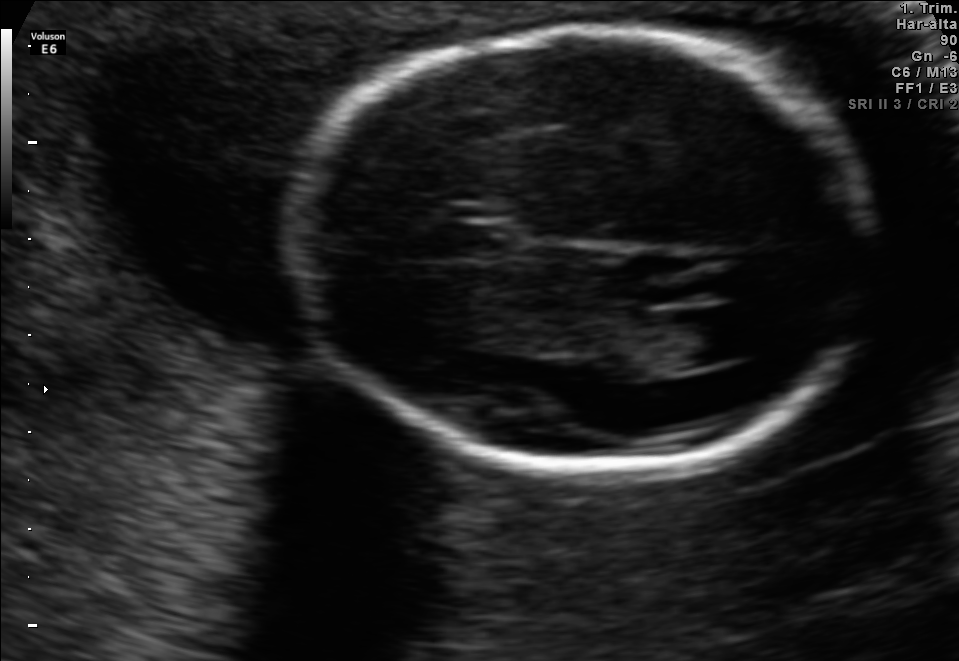
Identify the standard plane in this ultrasound image: fetal abdomen, fetal brain, fetal femur, fetal thorax, maternal cervix, or other. If it's fetal brain and one of the three standard brain planes (trans-thalamic, trans-cerebellum, trans-ventricular), name which.

Fetal brain (trans-ventricular plane)